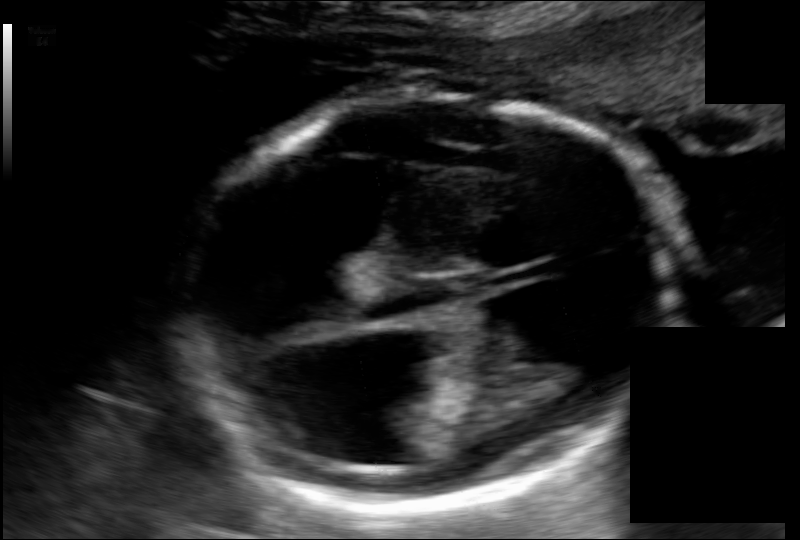
Fetal head ultrasound. Image width: 107.8 mm. Locate the fetal head and, if visible, the cavum septum pellucidum (CSP) and lateral ventricle (LV). Give bounding boxes as [x1,y1,x2,y2].

Head: [184,91,678,512]